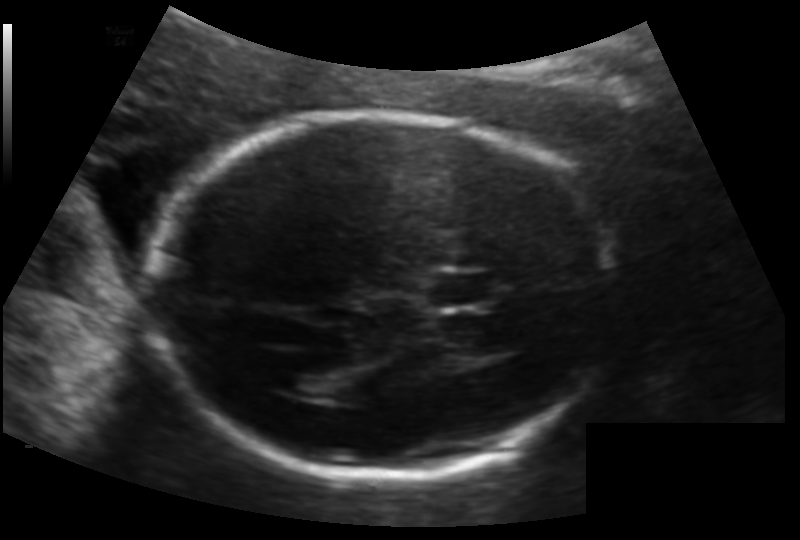
Estimate the fetal head circumference from this 2D ultrasound.

Head circumference: 177.3 mm (image width 106.4 mm).